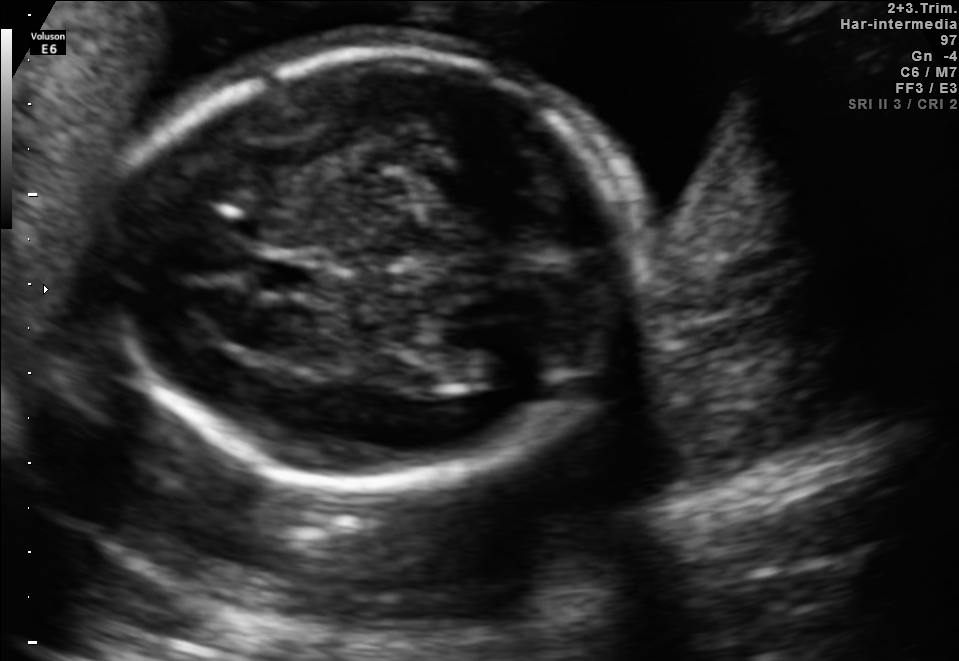
Fetal brain, trans-thalamic plane. Locate the lateral ventricle.

Lateral ventricle: [419,323,522,387]